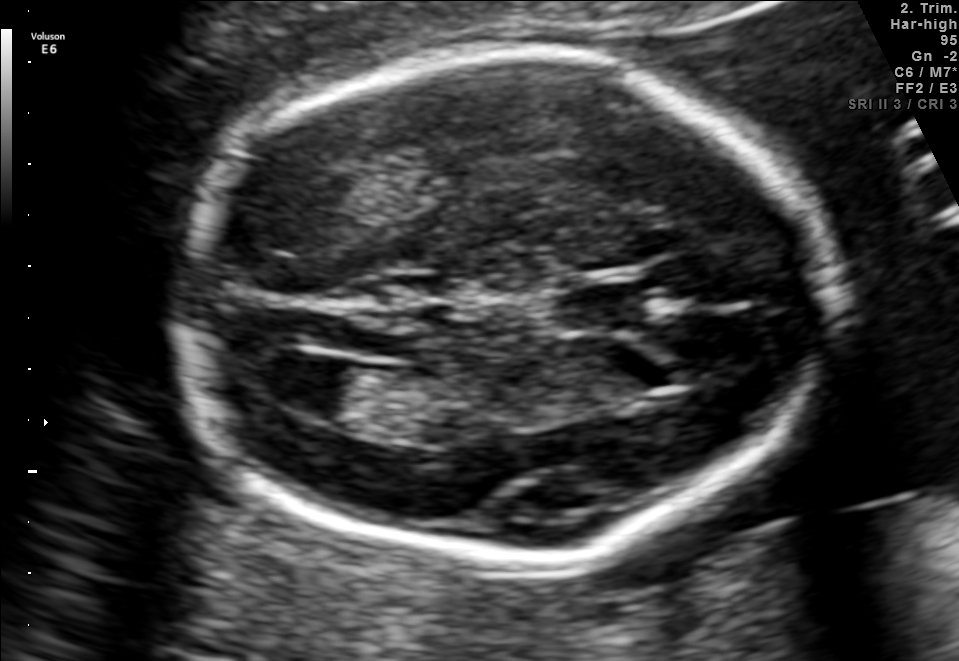
In this fetal brain, trans-ventricular plane, give the bounding box of the fetal head.

[163,43,856,572]